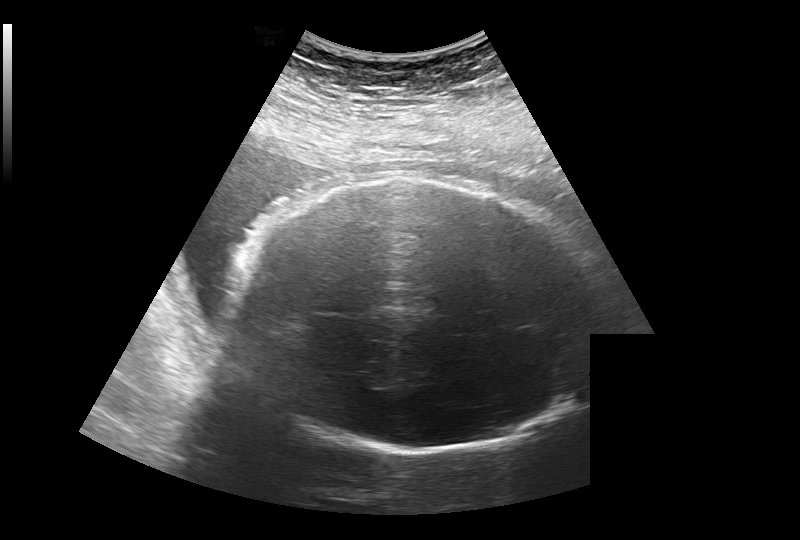
In this fetal head ultrasound, give the bounding box of the fetal head. Image width: 246.2 mm.

[225,179,606,453]